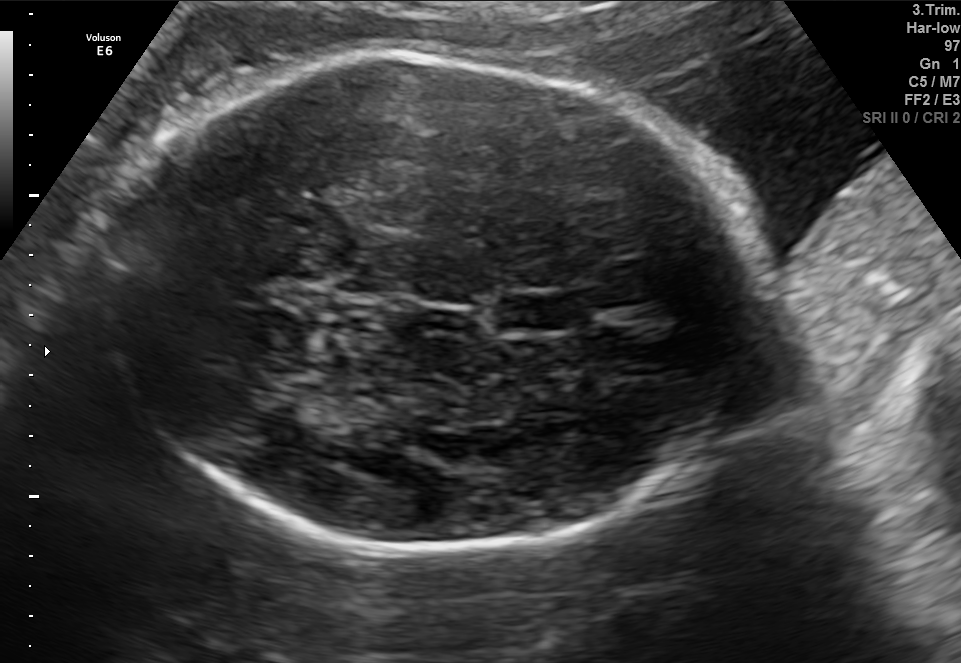
Fetal brain, trans-thalamic plane. Give [x1,y1,x2,y2] bounding boxes for each visible structure among: fetal head, CSP, LV.

Head: [93,53,762,550]
CSP: [496,294,562,331]